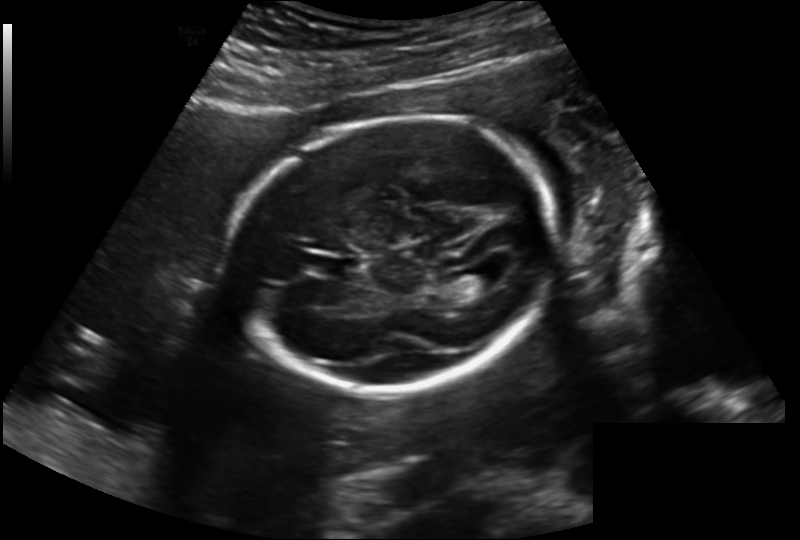
Estimate the fetal head circumference from this 2D ultrasound. Image width: 161.6 mm.

Head circumference: 194.6 mm.